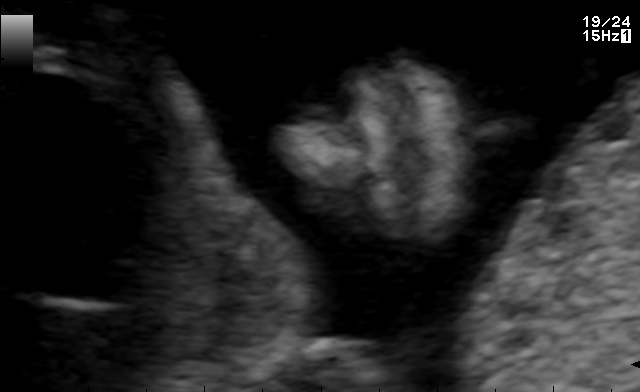
Identify the standard plane in this ultrasound image: fetal abdomen, fetal brain, fetal femur, fetal thorax, maternal cervix, or other. If it's fetal brain and one of the three standard brain planes (trans-thalamic, trans-cerebellum, trans-ventricular), name which.

Other